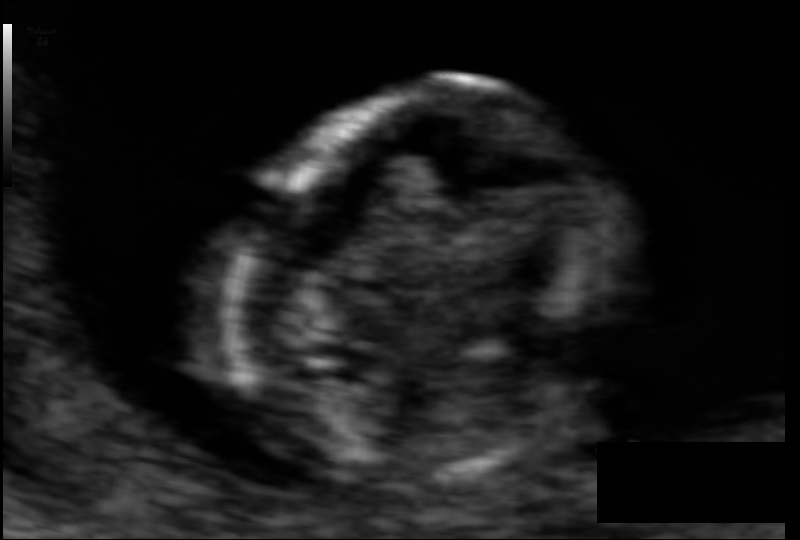
Fetal head ultrasound. Image width: 44.4 mm. Locate the fetal head.

Head: [233,80,606,488]